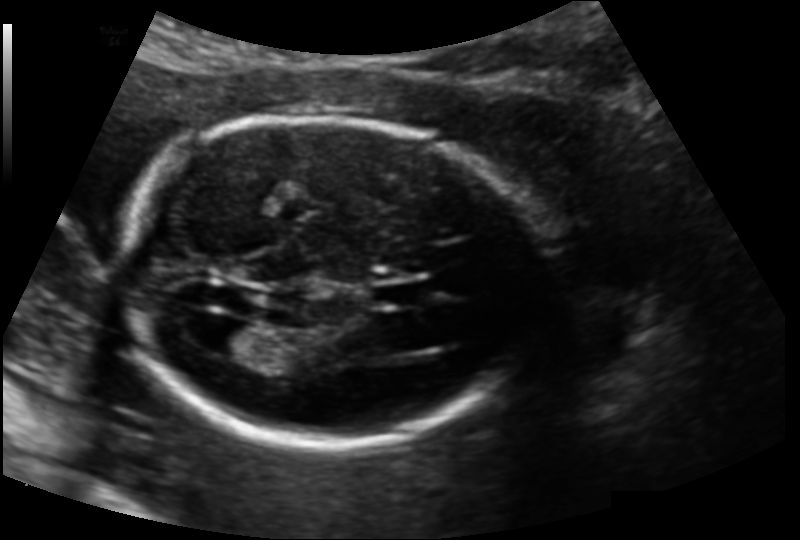
Fetal head ultrasound. Image width: 111.6 mm. Where is the cavum septum pellucidum?

CSP bounding box: [372,277,428,311]